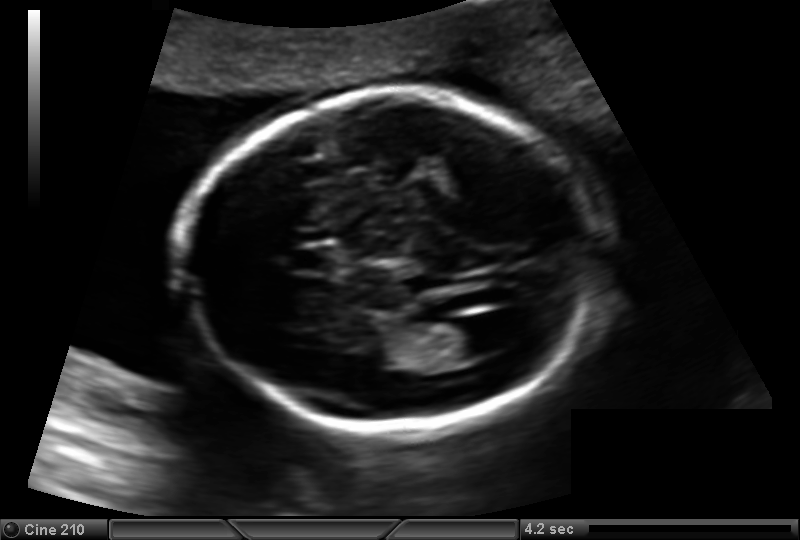
Measure the fetal head circumference shown in this ultrasound image. Image width: 109.7 mm.

Head circumference: 168.1 mm.